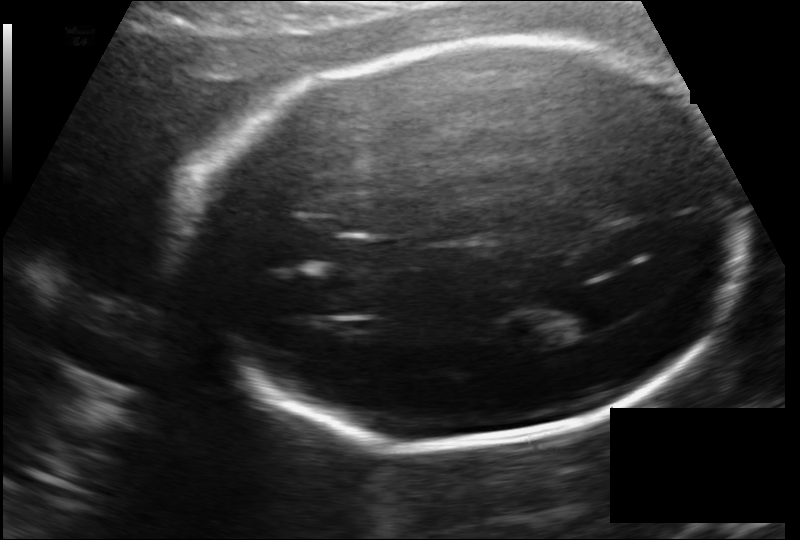
Fetal head ultrasound. Image width: 112.6 mm. Where is the fetal head?

Head bounding box: [192,44,743,449]